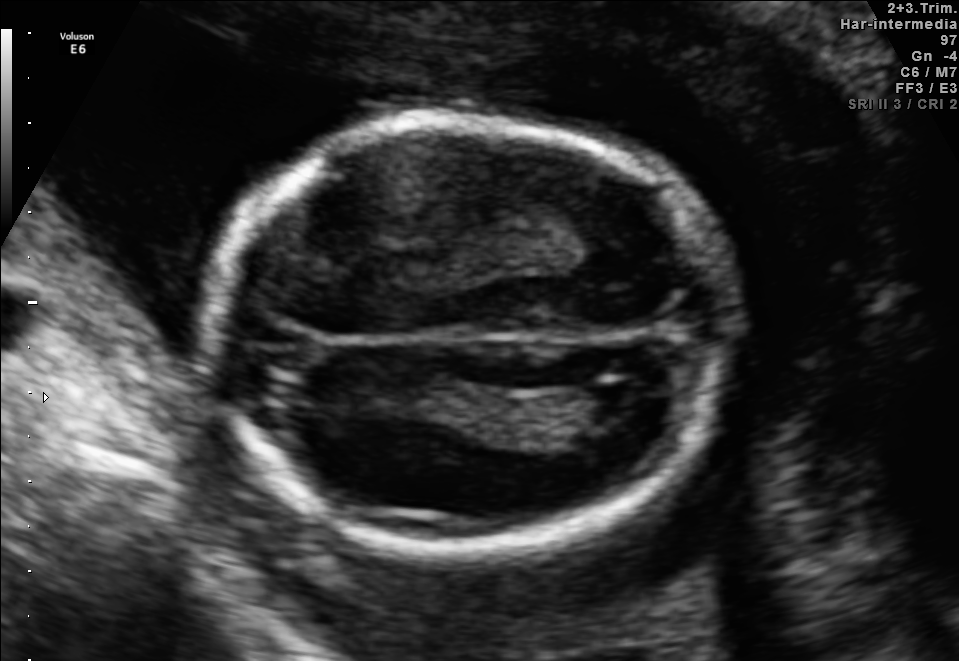
In this fetal brain, trans-ventricular plane, give bounding boxes for the head outline, cavum septum pellucidum (CSP), and lateral ventricle (LV), where visible.

Head: [191,108,748,559]
Lateral ventricle: [569,374,649,430]